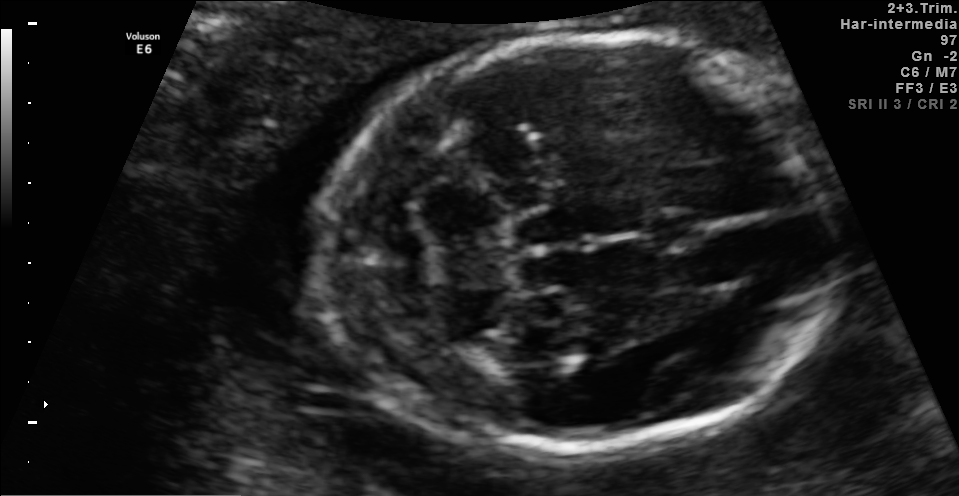
This is a 2D ultrasound frame. Does it show fetal abdomen, fetal brain, fetal femur, fetal thorax, maternal cervix, or other? If it's fetal brain and one of the three standard brain planes (trans-thalamic, trans-cerebellum, trans-ventricular), name which.

Fetal brain (trans-cerebellum plane)